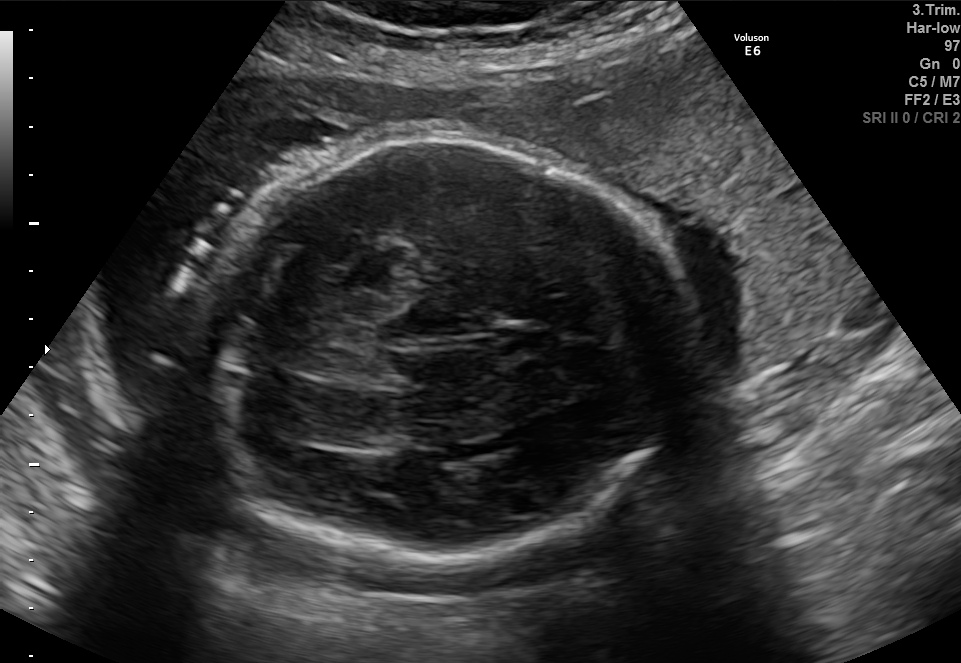
Fetal brain, trans-thalamic plane. Where is the fetal head?

Head bounding box: [212,136,690,557]